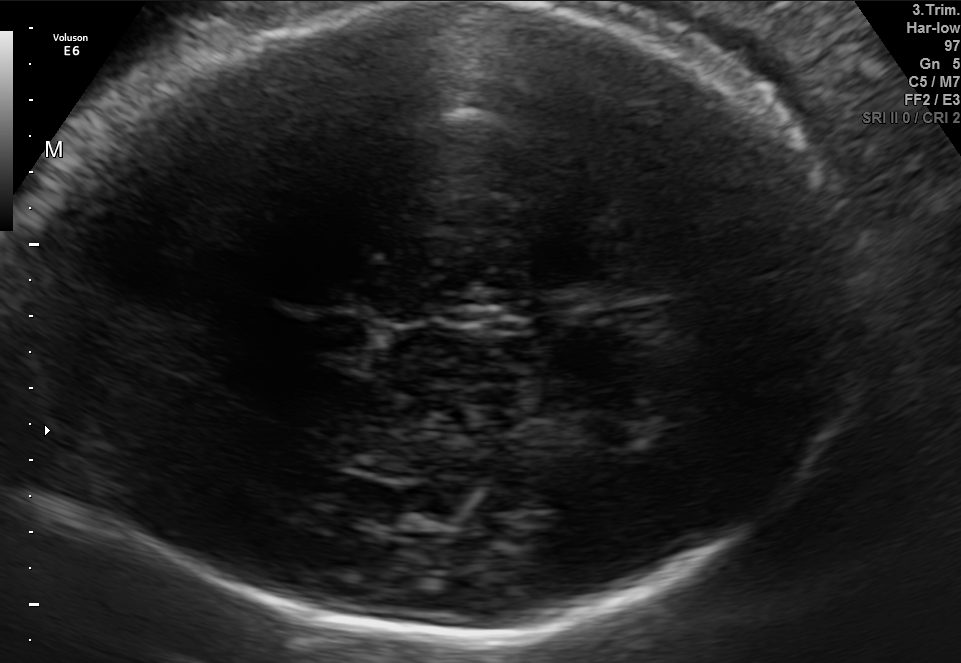
In this fetal brain, trans-thalamic plane, give bounding boxes for the head outline, cavum septum pellucidum (CSP), and lateral ventricle (LV), where visible.

Head: [5,3,854,636]
CSP: [300,312,370,352]